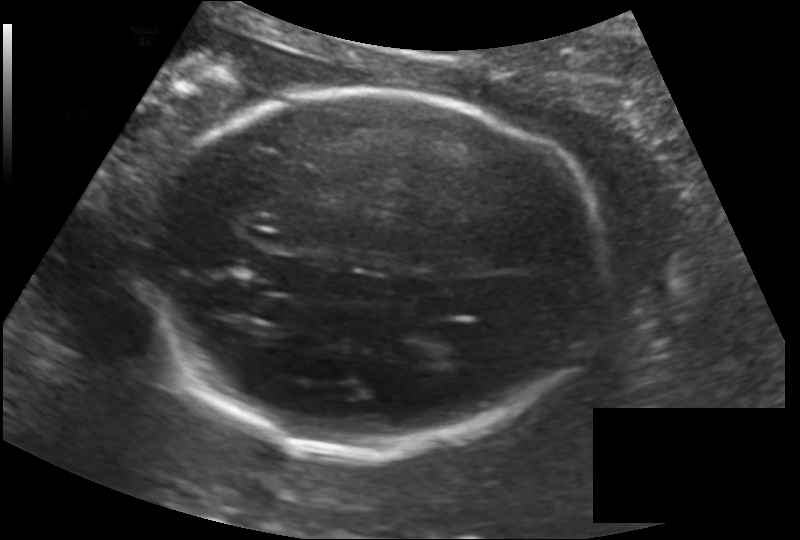
Estimate the fetal head circumference from this 2D ultrasound. Image width: 136.3 mm.

Head circumference: 226.9 mm.